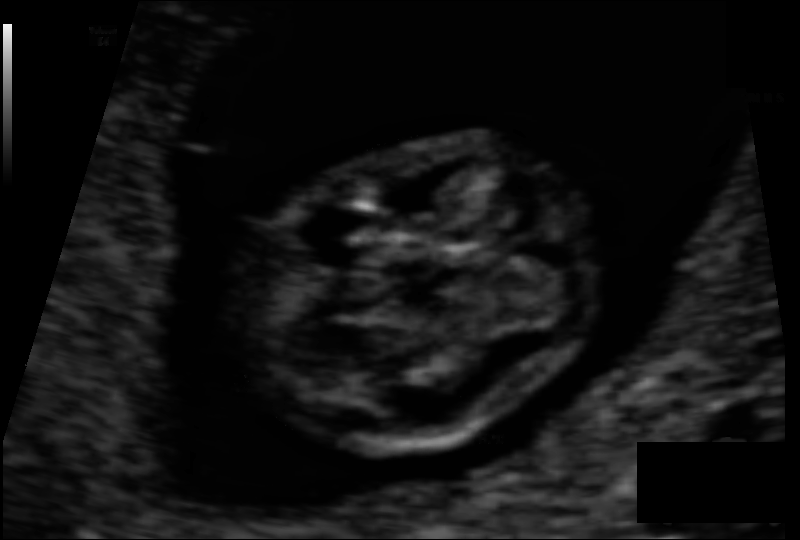
From this fetal ultrasound, estimate the head circumference (image width 48.2 mm).

Head circumference: 65.0 mm.